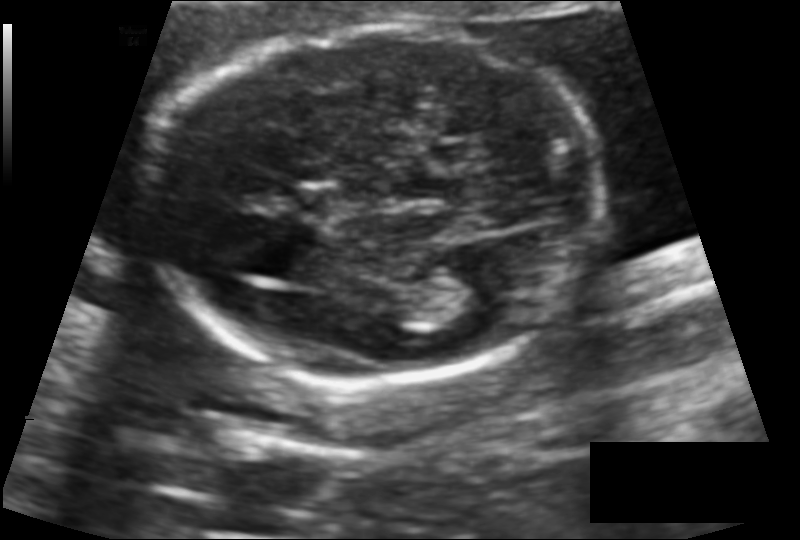
In this fetal head ultrasound, give bounding boxes for the head outline, cavum septum pellucidum (CSP), and lateral ventricle (LV), where visible. Image width: 94.4 mm.

Head: [146,27,604,381]